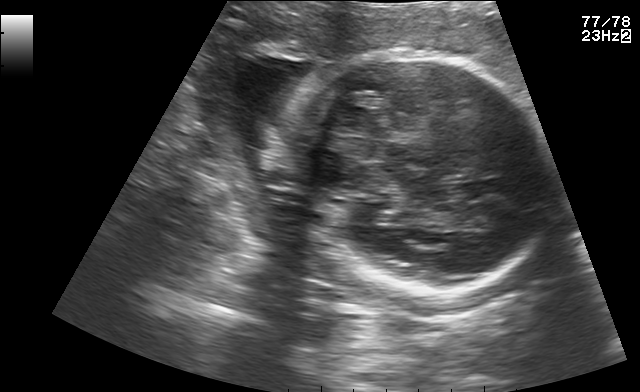
Fetal brain, trans-thalamic plane. Where is the fetal head?

Head bounding box: [290,46,550,293]